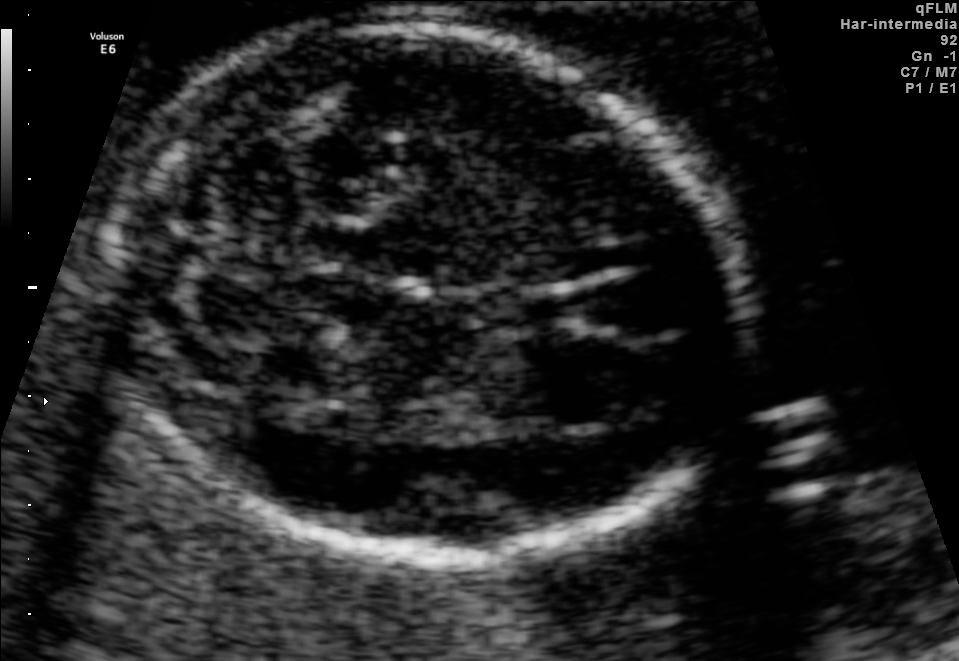
Fetal brain, trans-cerebellum plane. Locate the fetal head and, if visible, the cavum septum pellucidum (CSP) and lateral ventricle (LV). Give bounding boxes as [x1,y1,x2,y2].

Head: [119,27,740,554]